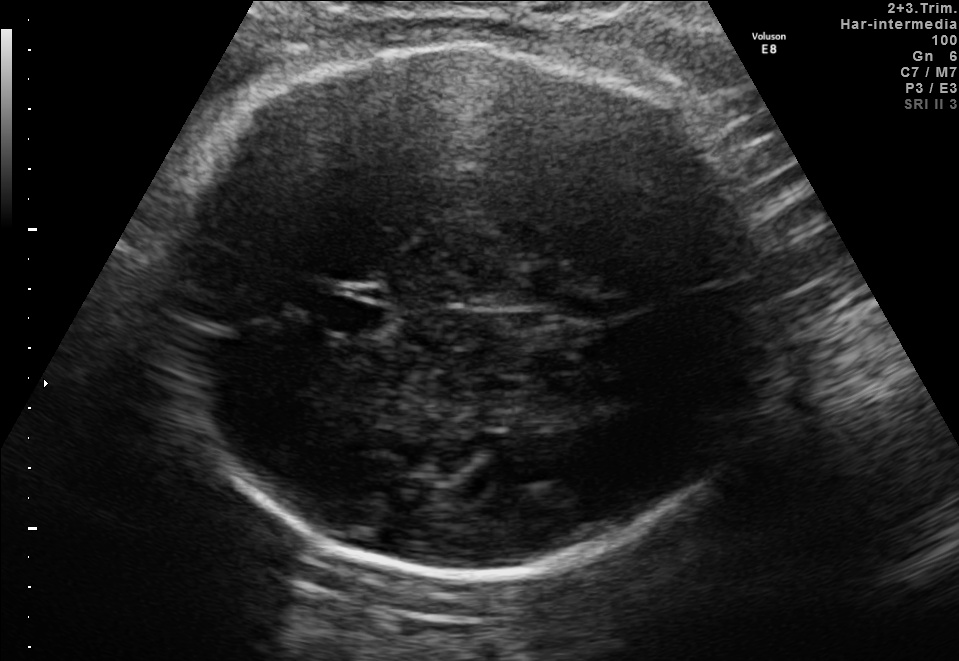
Fetal brain, trans-thalamic plane. Locate the fetal head.

Head: [157,44,770,573]